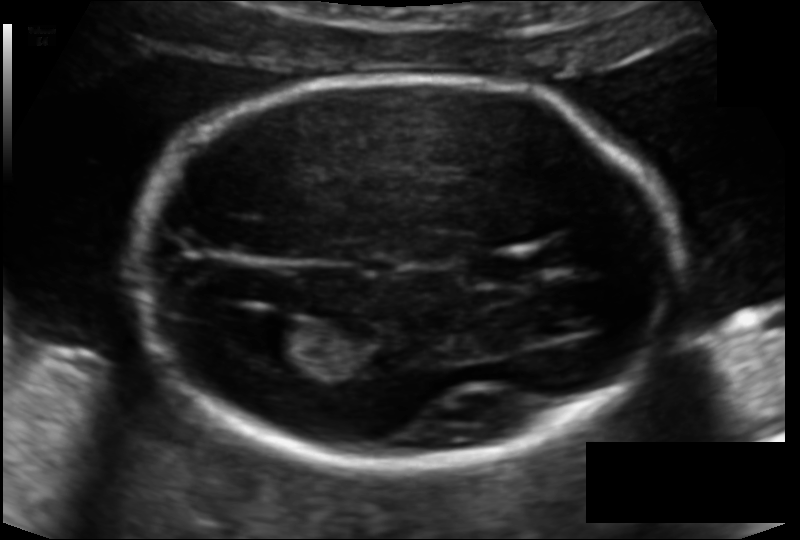
In this fetal head ultrasound, give the bounding box of the lateral ventricle. Image width: 95.2 mm.

[231,311,317,366]